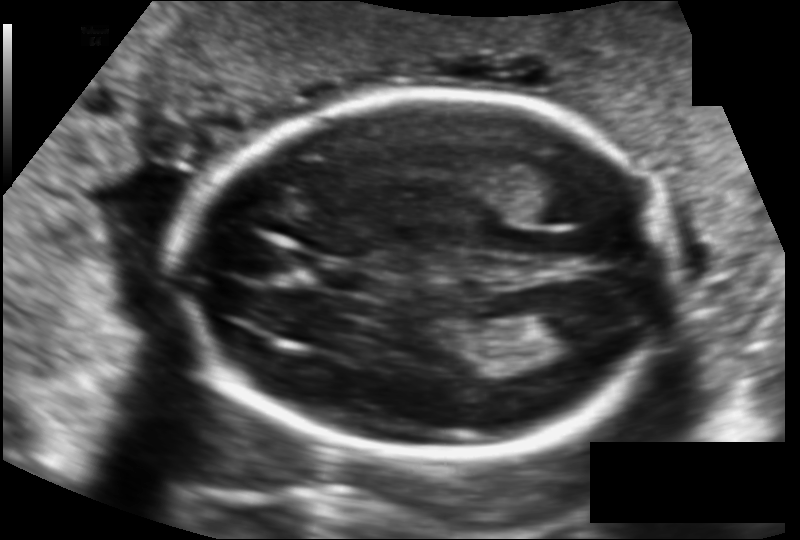
In this fetal head ultrasound, give the bounding box of the fetal head. Image width: 98.9 mm.

[177,95,673,457]